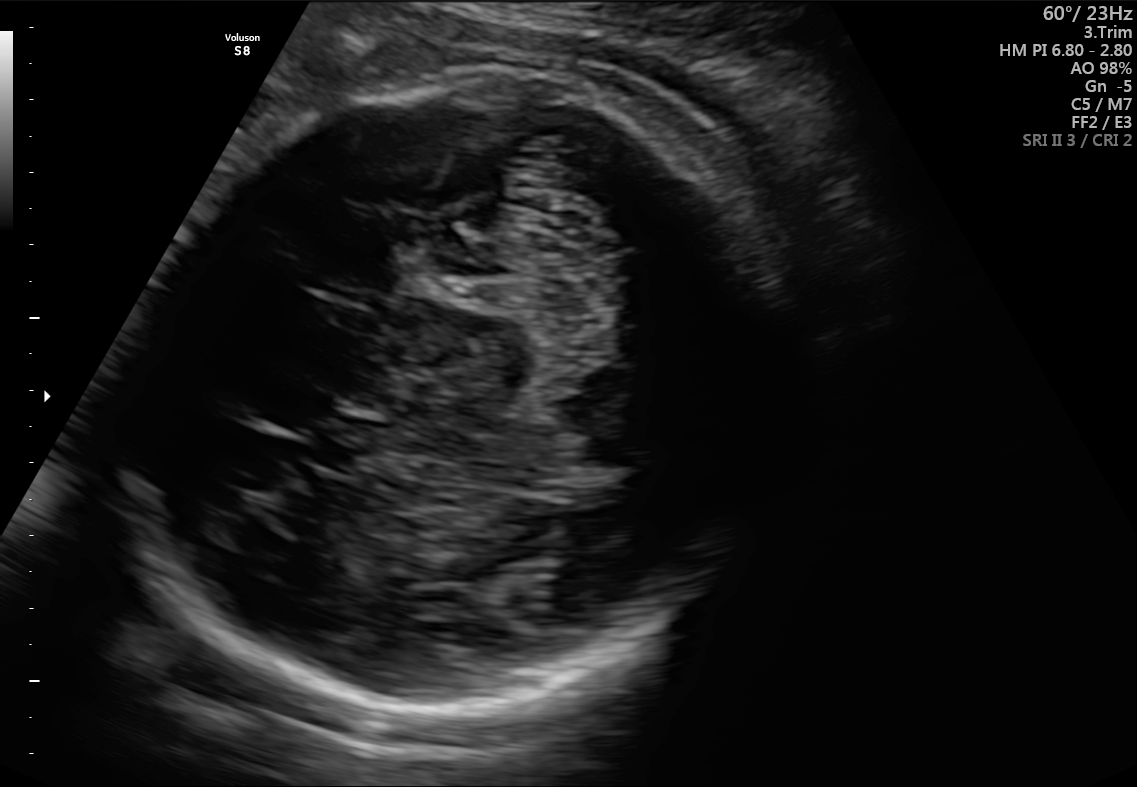
Fetal brain, trans-cerebellum plane. Locate the fetal head.

Head: [138,73,758,707]